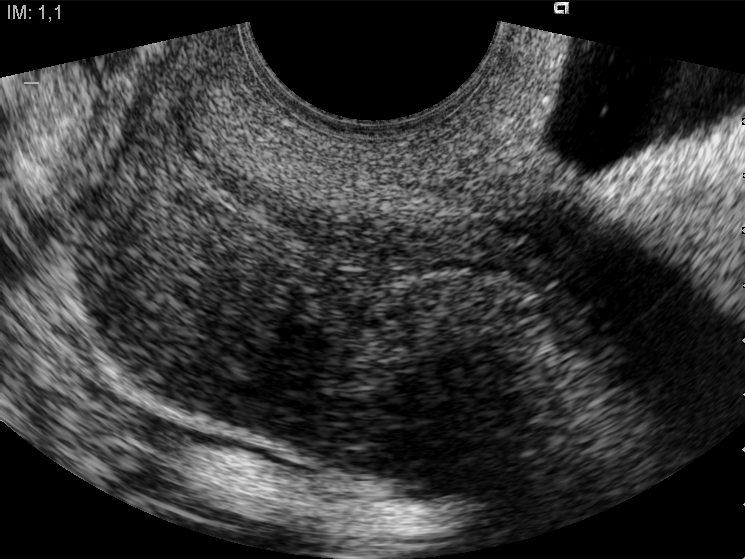
Classify this ultrasound image as one of these — fetal abdomen, fetal brain, fetal femur, fetal thorax, maternal cervix, or other. If it's fetal brain and one of the three standard brain planes (trans-thalamic, trans-cerebellum, trans-ventricular), name which.

Maternal cervix